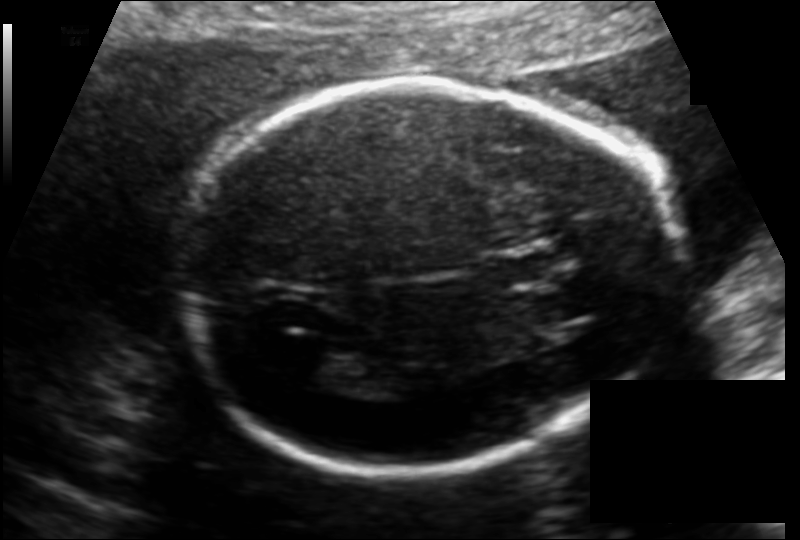
Fetal head ultrasound. Image width: 104.3 mm. Locate the fetal head.

Head: [176,78,674,479]